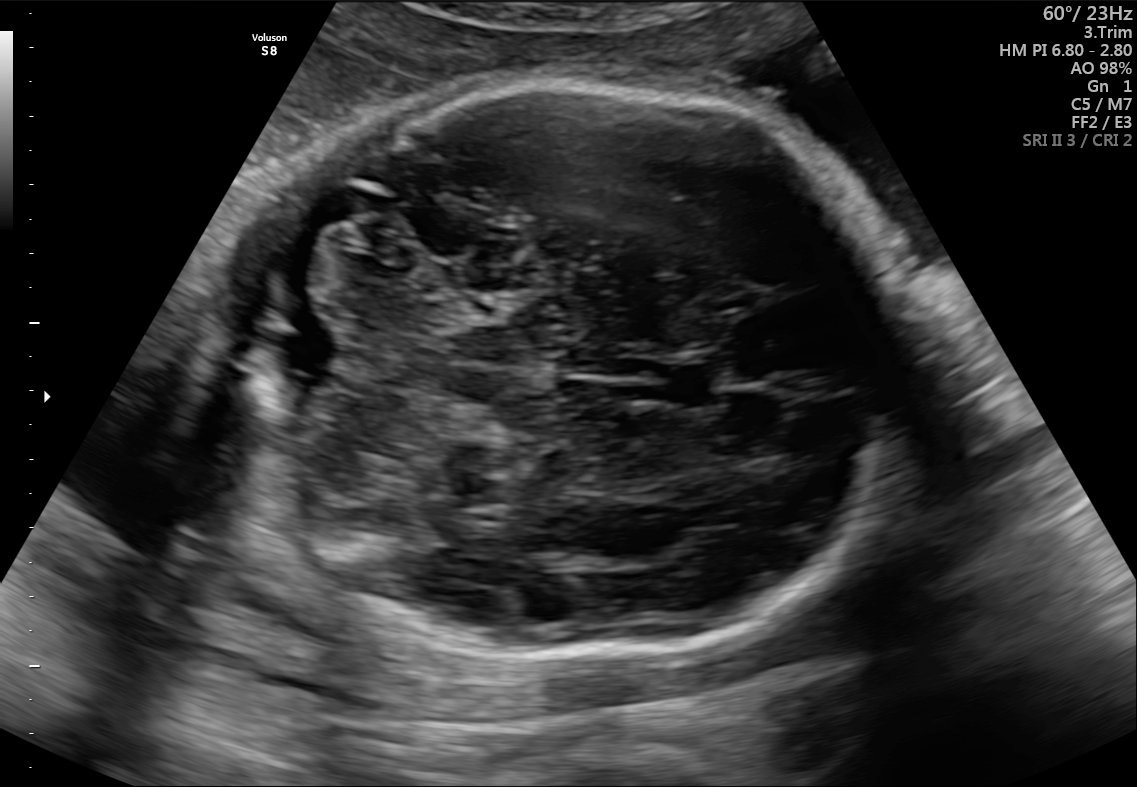
Fetal brain, trans-cerebellum plane. Locate the cavum septum pellucidum.

CSP: [650,356,725,406]